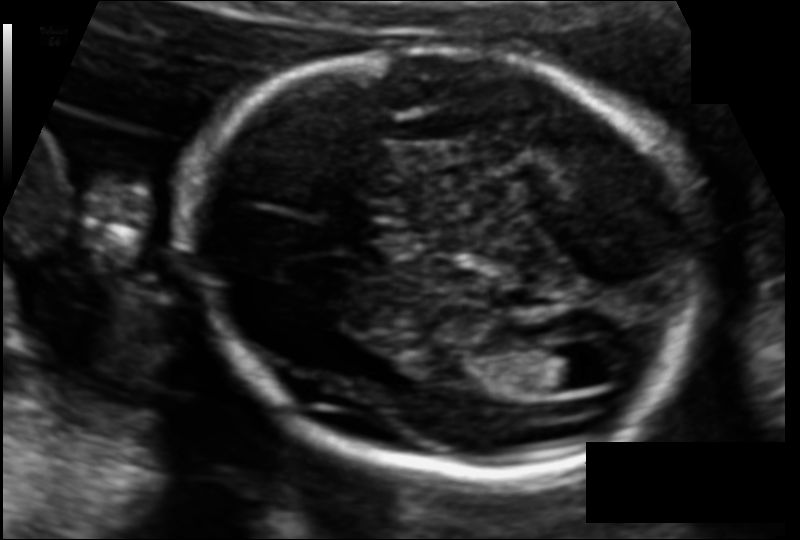
From this fetal ultrasound, estimate the head circumference (image width 87.7 mm).

Head circumference: 168.0 mm.